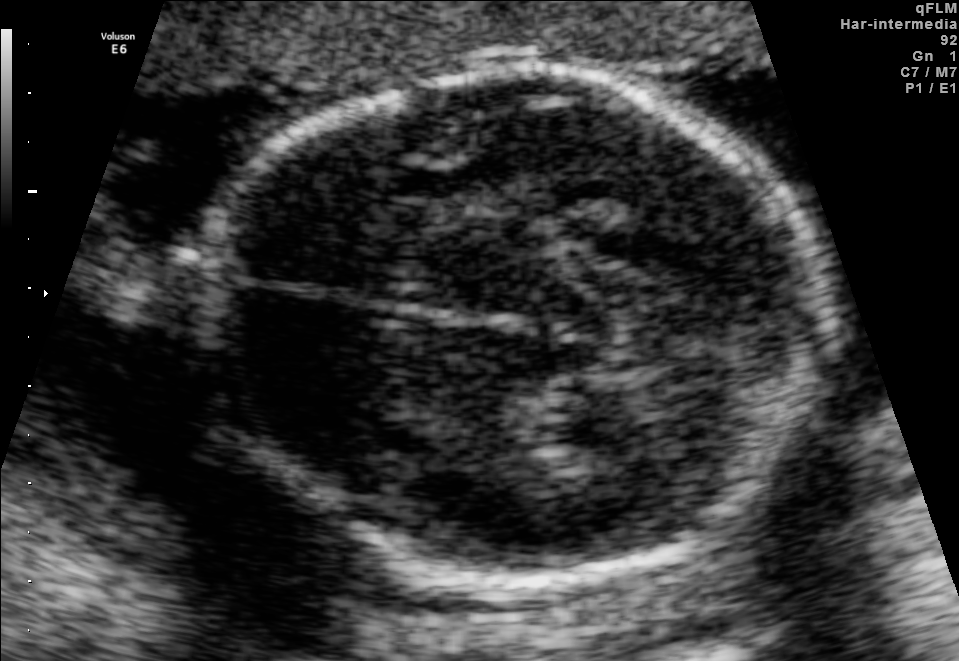
In this fetal brain, trans-thalamic plane, give the bounding box of the lateral ventricle.

[541,377,686,467]